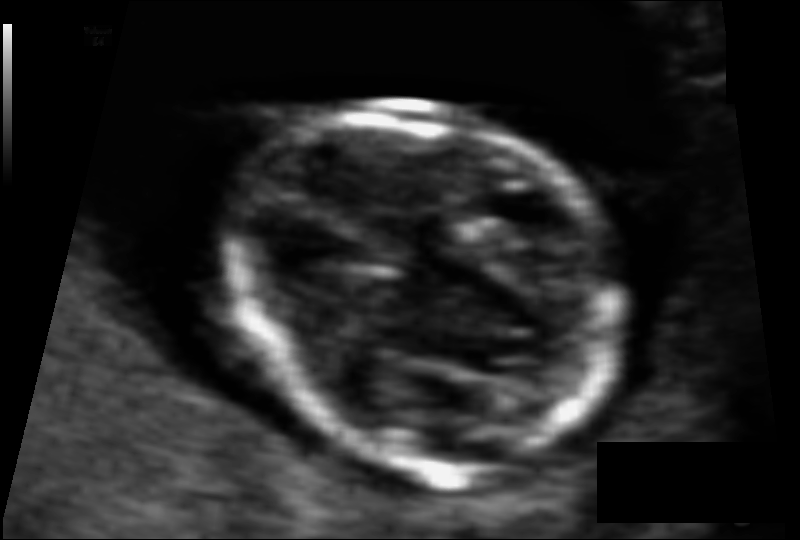
Estimate the fetal head circumference from this 2D ultrasound.

Head circumference: 75.2 mm (image width 50.5 mm).